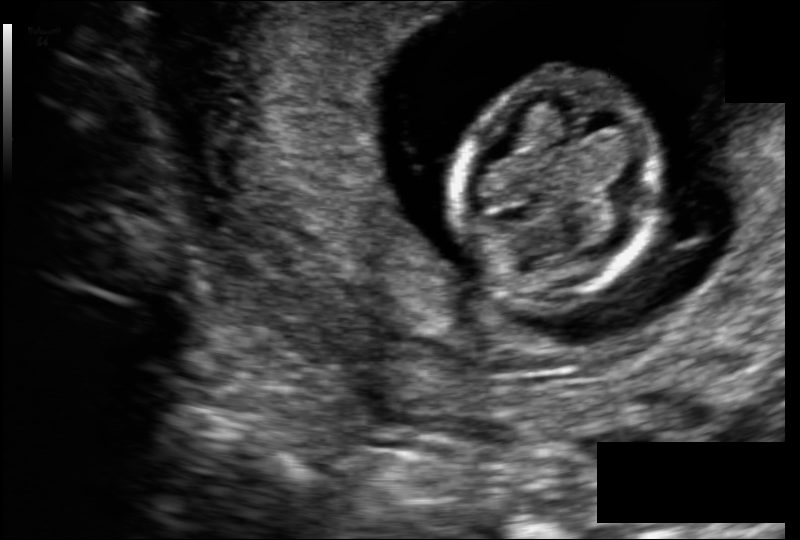
Fetal head ultrasound. Image width: 87.2 mm. Give [x1,y1,x2,y2] bounding boxes for each visible structure among: fetal head, CSP, LV.

Head: [451,74,662,301]